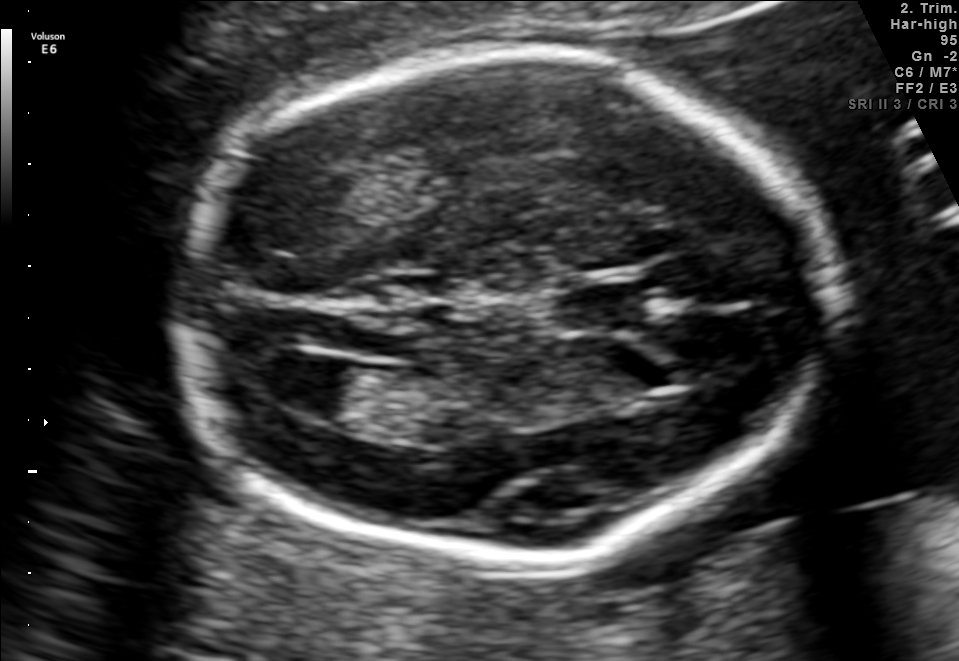
In this fetal brain, trans-ventricular plane, give the bounding box of the lateral ventricle.

[258,341,369,430]